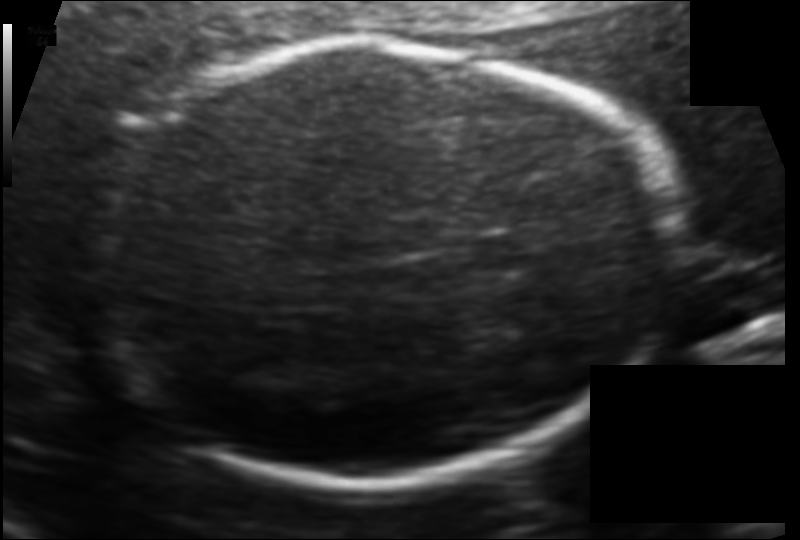
In this fetal head ultrasound, give bounding boxes for the head outline, cavum septum pellucidum (CSP), and lateral ventricle (LV), where visible. Image width: 91.1 mm.

Head: [86,42,677,480]